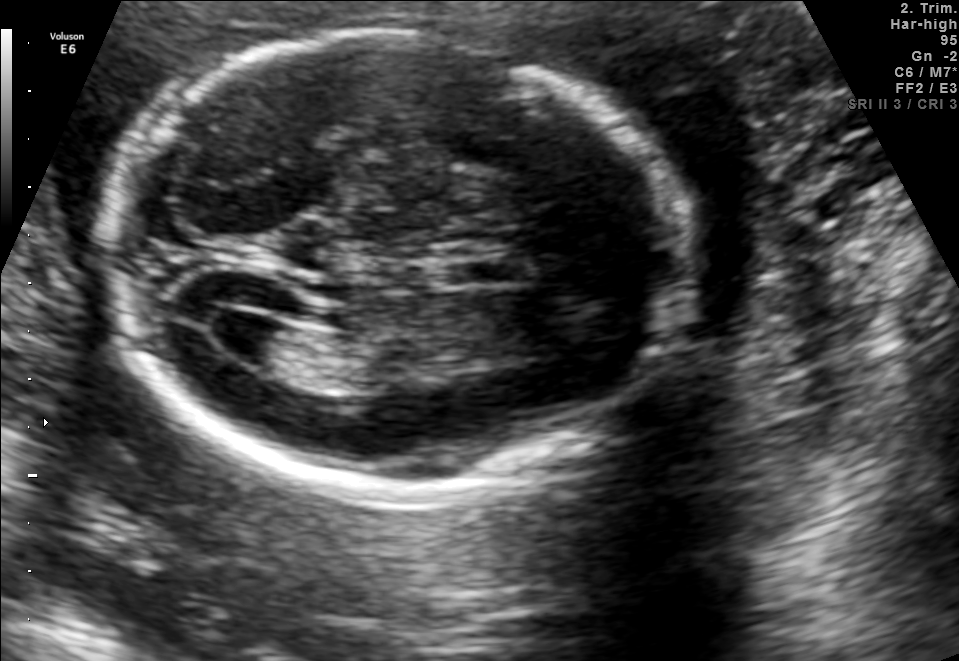
In this fetal brain, trans-ventricular plane, give the bounding box of the cavum septum pellucidum.

[439,256,537,284]